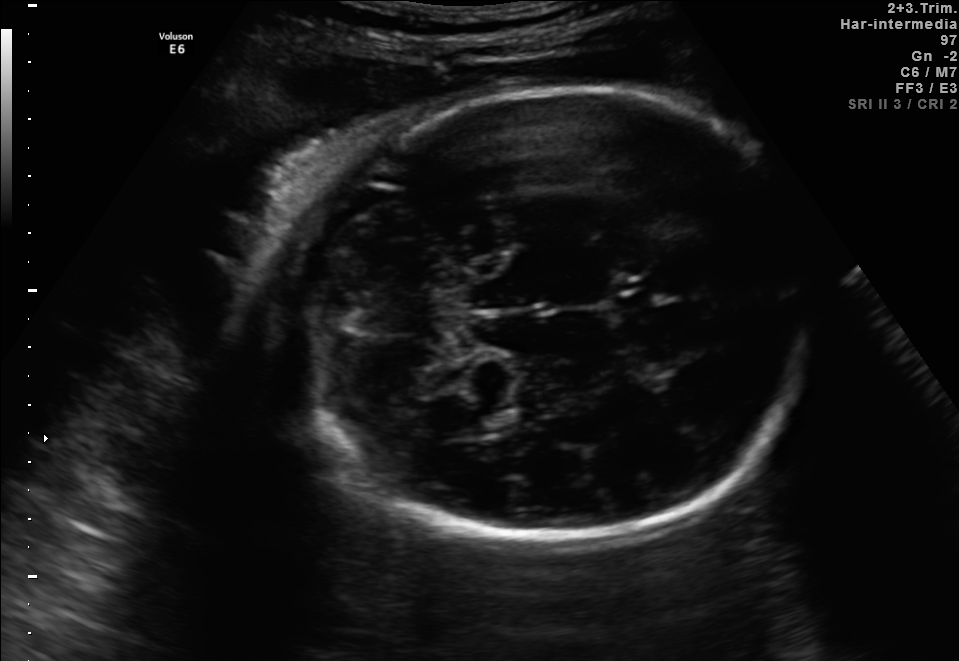
Fetal brain, trans-thalamic plane. Give [x1,y1,x2,y2] bounding boxes for each visible structure among: fetal head, CSP, LV.

Head: [288,91,815,544]
Lateral ventricle: [461,405,521,442]